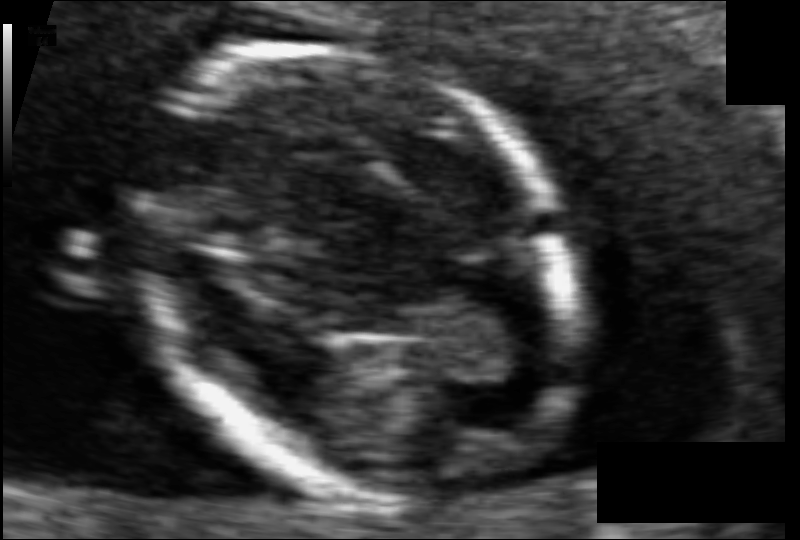
Fetal head ultrasound. Image width: 48.9 mm. Where is the fetal head?

Head bounding box: [137,47,568,498]